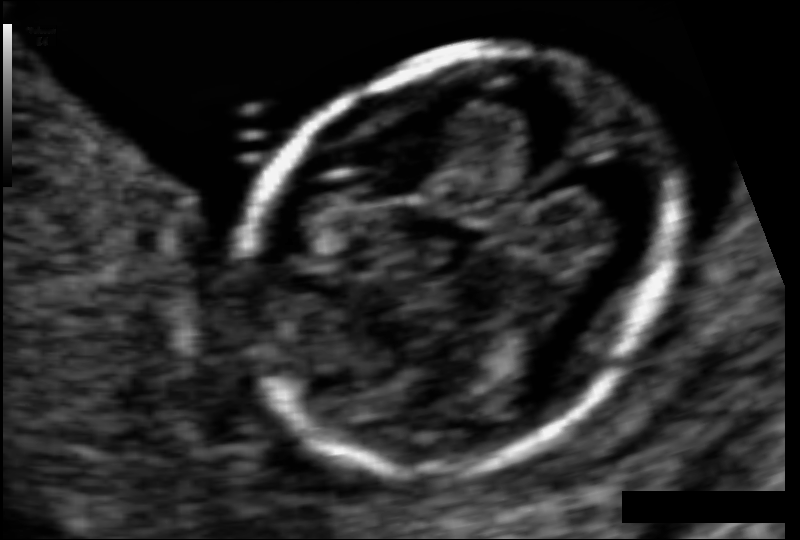
Fetal head ultrasound. Image width: 48.5 mm. Give [x1,y1,x2,y2] bounding boxes for each visible structure among: fetal head, CSP, LV.

Head: [240,47,672,469]